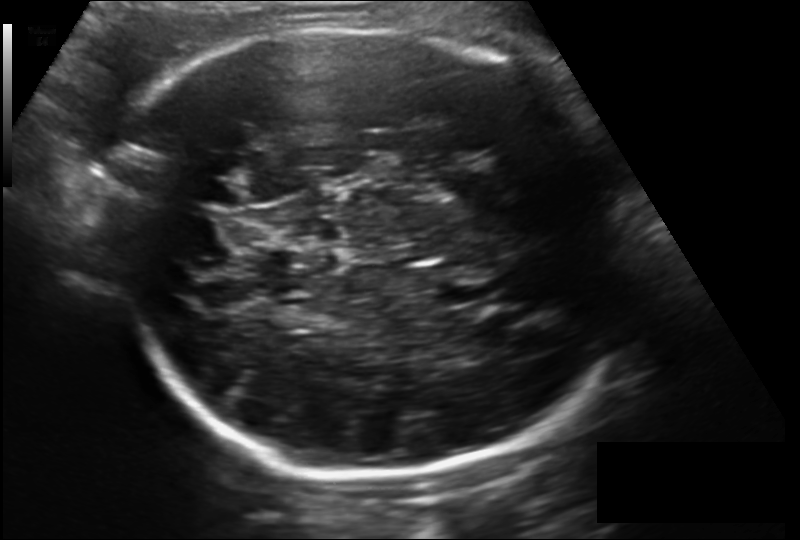
Estimate the fetal head circumference from this 2D ultrasound.

Head circumference: 302.8 mm (image width 152.2 mm).